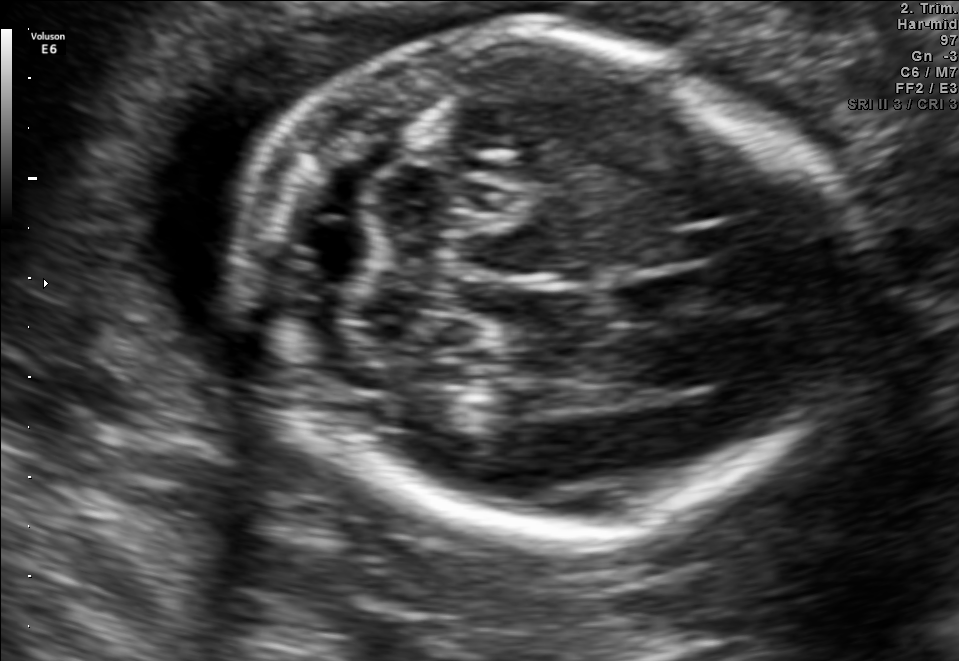
In this fetal brain, trans-cerebellum plane, give the bounding box of the fetal head.

[241,31,834,536]